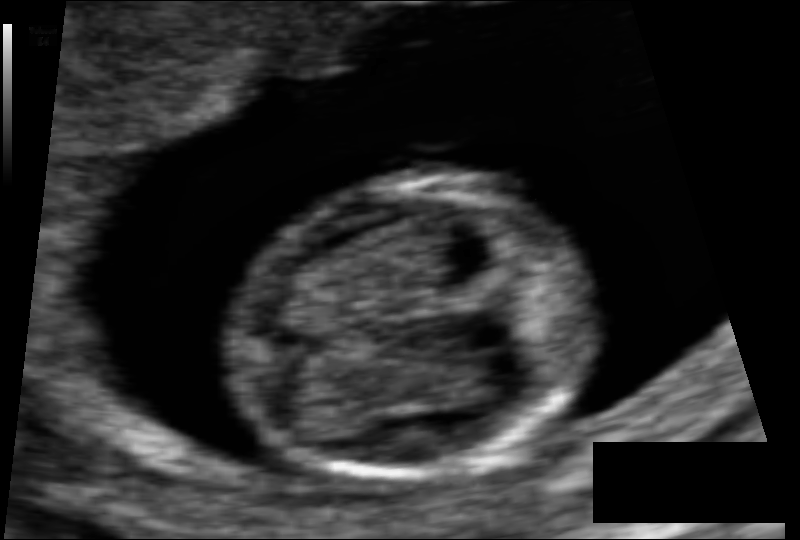
In this fetal head ultrasound, give bounding boxes for the head outline, cavum septum pellucidum (CSP), and lateral ventricle (LV), where visible. Image width: 51.5 mm.

Head: [229,178,598,475]